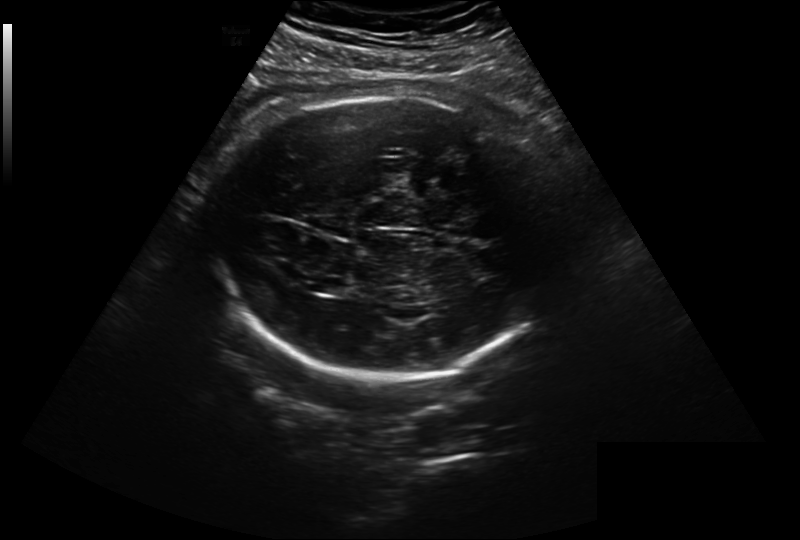
Fetal head ultrasound. Image width: 239.2 mm. Where is the lateral ventricle?

Lateral ventricle bounding box: [314,276,352,296]